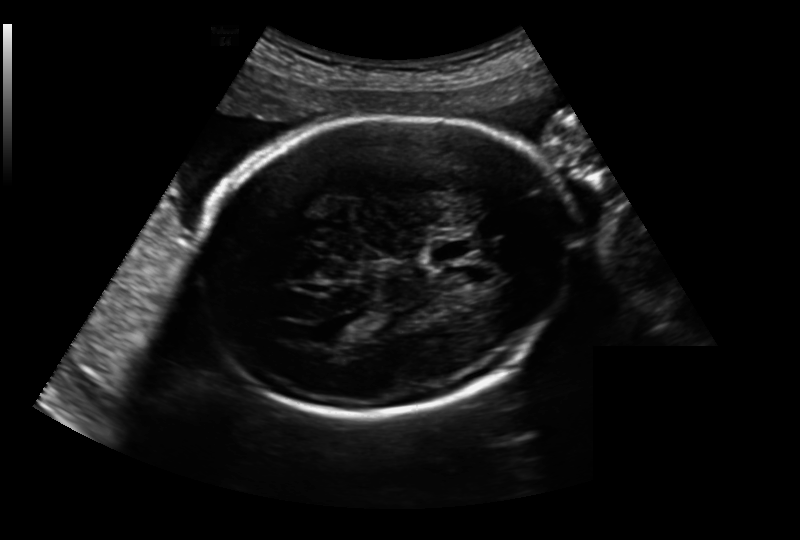
Fetal head ultrasound. Image width: 170.6 mm. Locate the lateral ventricle.

Lateral ventricle: [323,317,366,344]